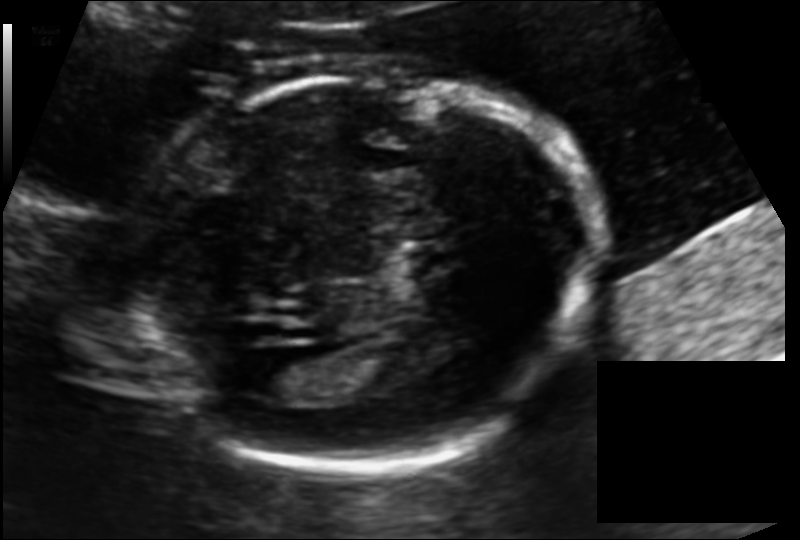
Estimate the fetal head circumference from this 2D ultrasound. Image width: 99.9 mm.

Head circumference: 173.2 mm.